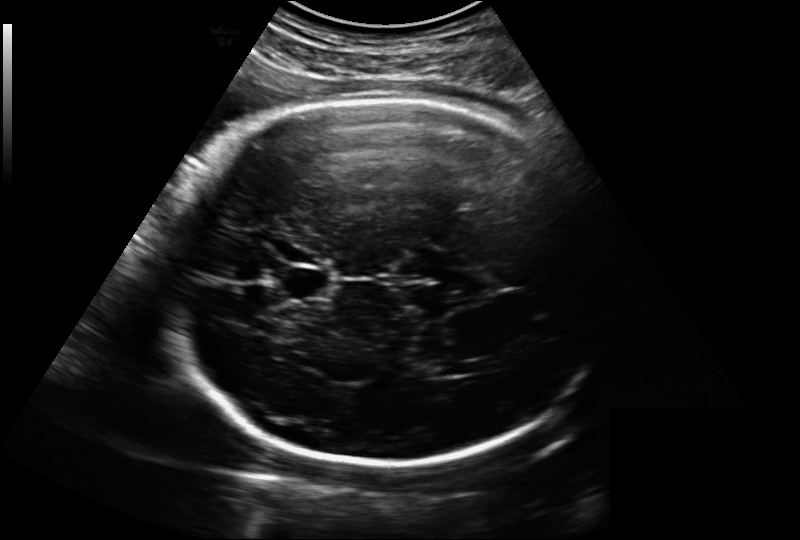
Fetal head ultrasound. Image width: 176.5 mm. Where is the cavum septum pellucidum?

CSP bounding box: [277,263,335,303]